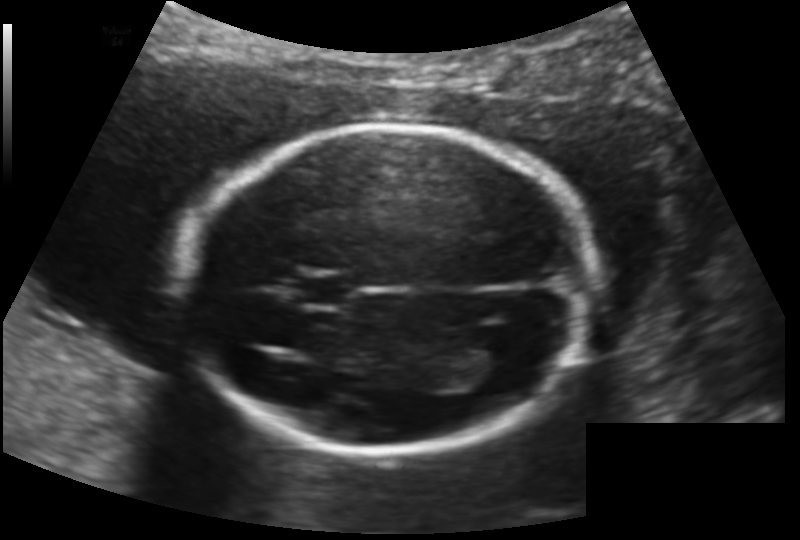
Estimate the fetal head circumference from this 2D ultrasound. Image width: 116.3 mm.

Head circumference: 174.8 mm.